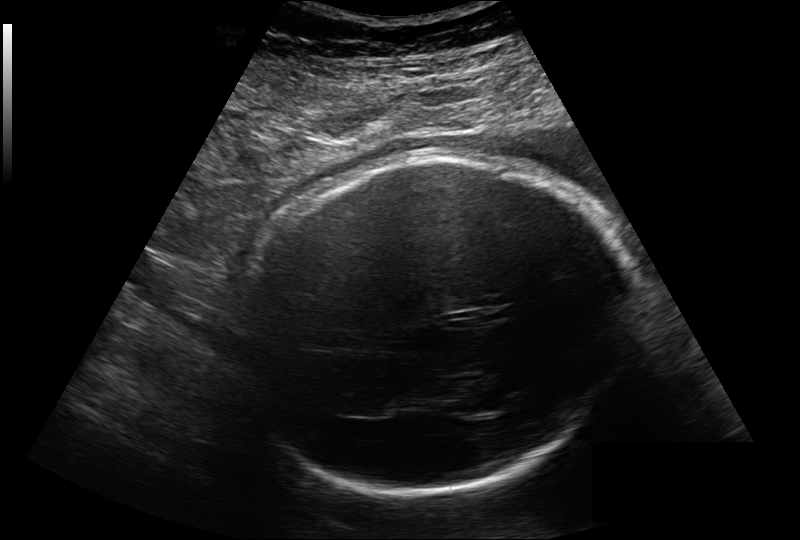
Fetal head ultrasound. Image width: 211.0 mm. Locate the fetal head.

Head: [236,154,631,493]